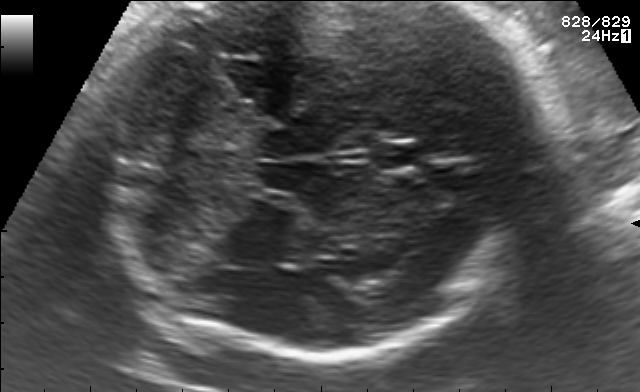
Fetal brain, trans-cerebellum plane. Locate the cavum septum pellucidum.

CSP: [372,140,420,171]